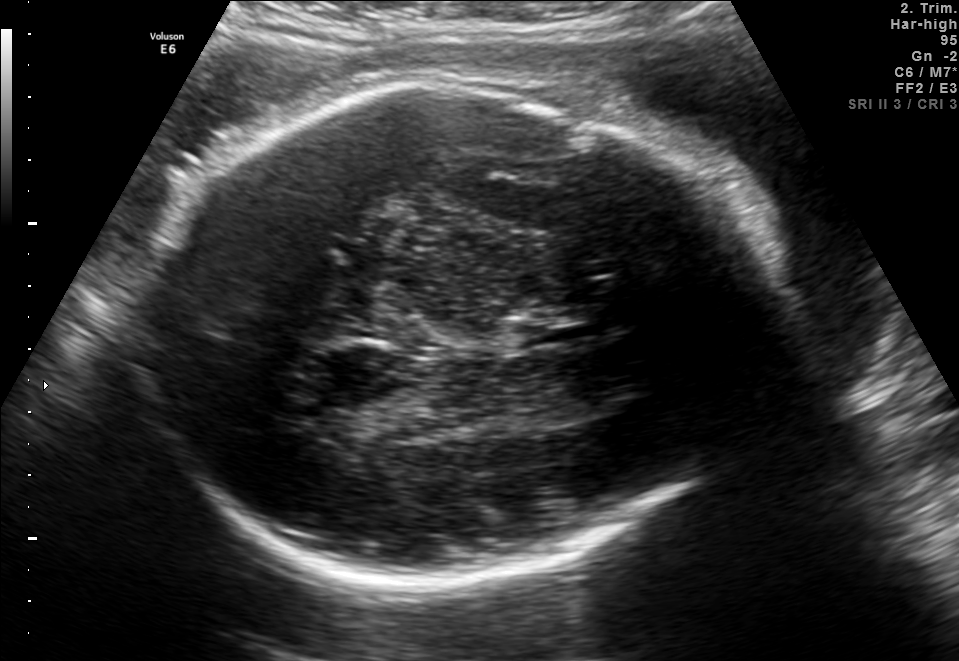
In this fetal brain, trans-thalamic plane, give the bounding box of the fetal head.

[130,78,765,585]